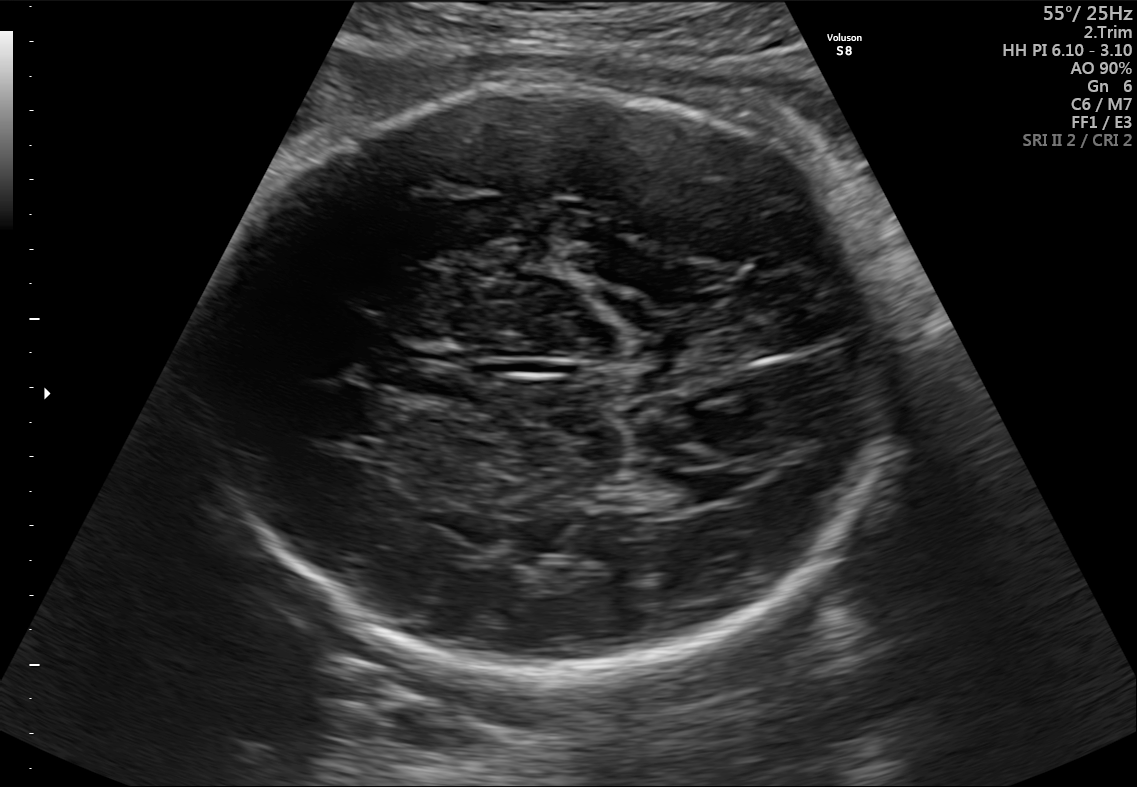
Fetal brain, trans-thalamic plane. Locate the fetal head and, if visible, the cavum septum pellucidum (CSP) and lateral ventricle (LV). Give bounding boxes as [x1,y1,x2,y2].

Head: [189,85,892,686]
CSP: [394,362,481,405]
Lateral ventricle: [663,464,741,511]